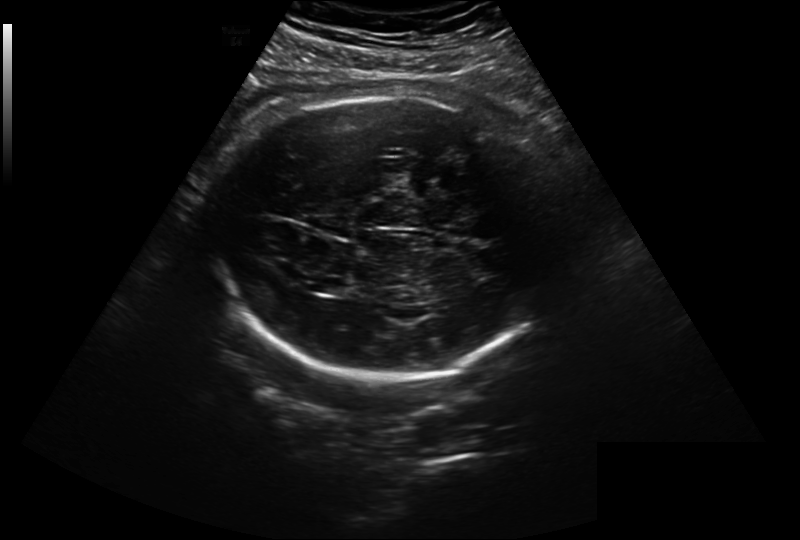
Measure the fetal head circumference shown in this ultrasound image. Image width: 239.2 mm.

Head circumference: 315.3 mm.